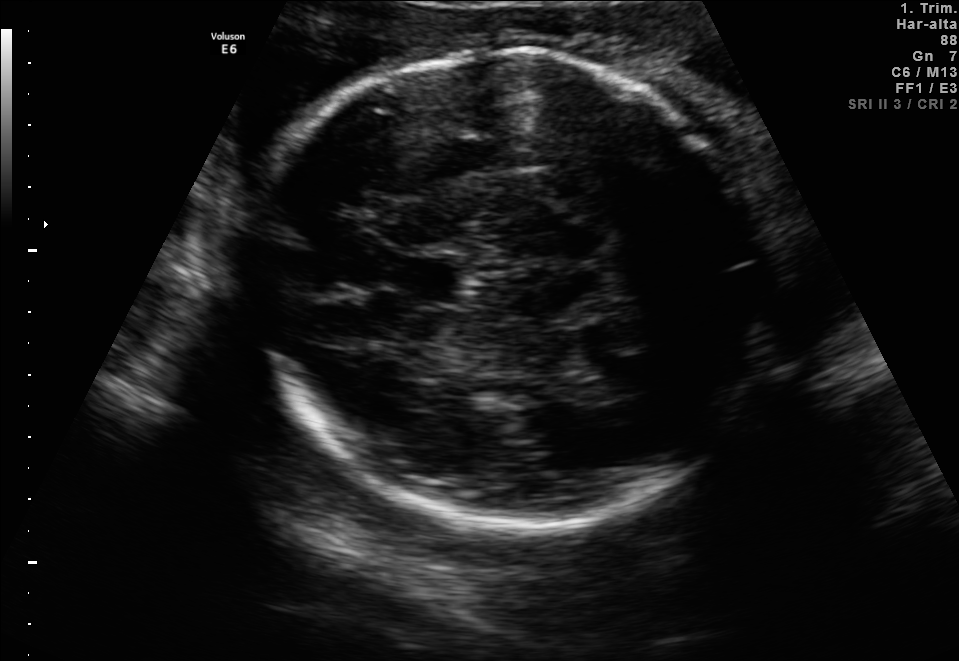
Fetal brain, trans-thalamic plane. Give [x1,y1,x2,y2] bounding boxes for each visible structure among: fetal head, CSP, LV.

Head: [250,50,765,529]
CSP: [399,256,460,303]